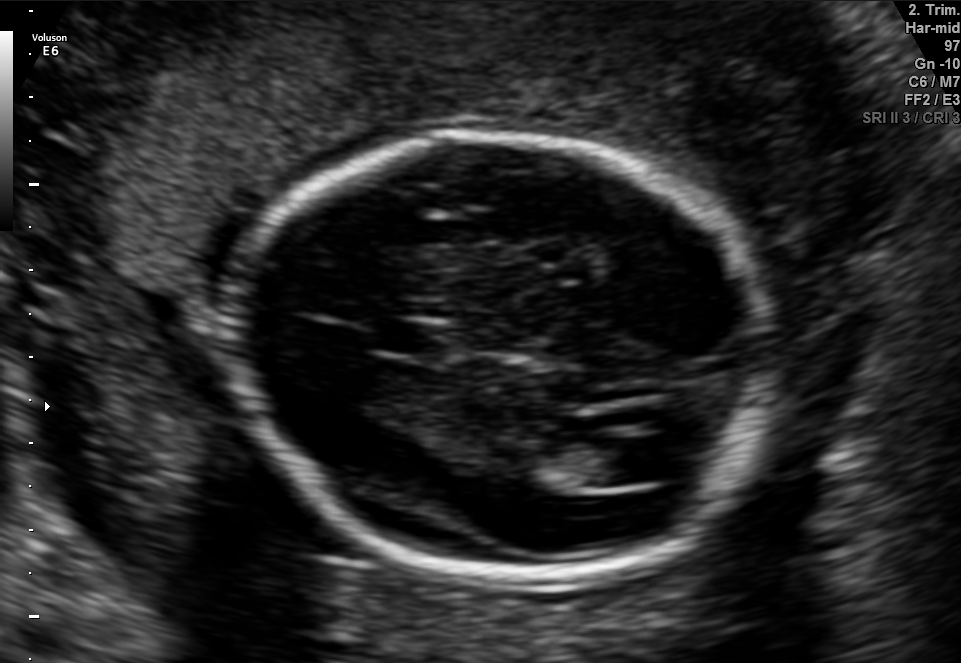
This is a 2D ultrasound frame. Does it show fetal abdomen, fetal brain, fetal femur, fetal thorax, maternal cervix, or other? If it's fetal brain and one of the three standard brain planes (trans-thalamic, trans-cerebellum, trans-ventricular), name which.

Fetal brain (trans-ventricular plane)